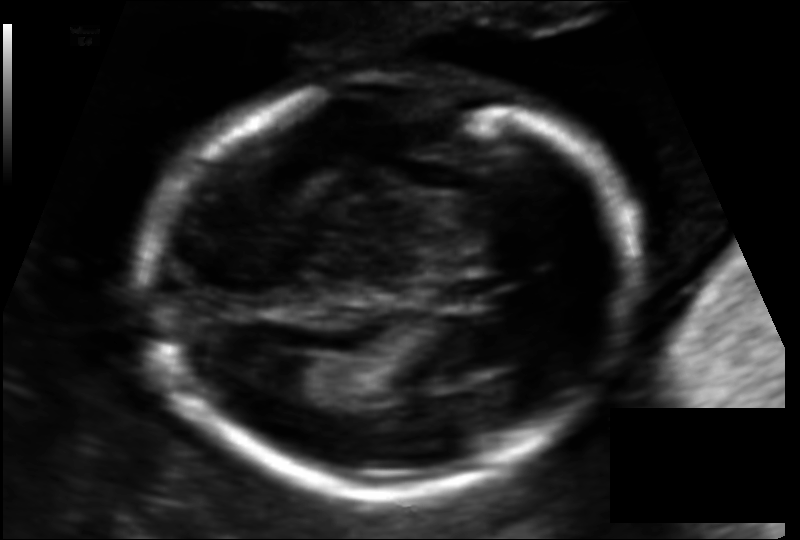
Fetal head ultrasound. Image width: 92.3 mm. Where is the cavum septum pellucidum?

CSP bounding box: [430,272,504,314]